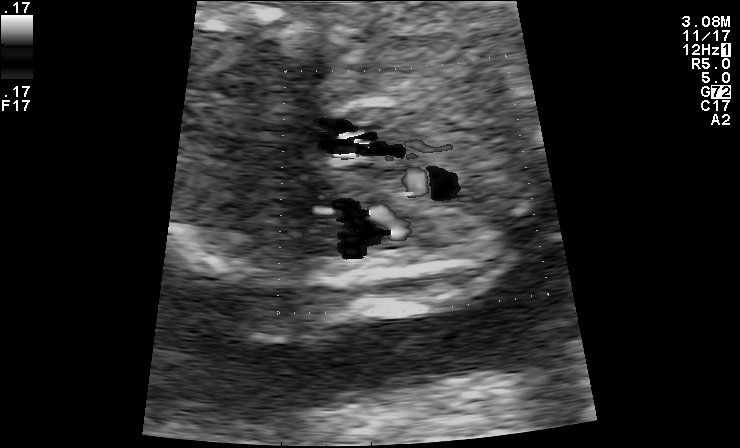
Which standard ultrasound plane is shown: fetal abdomen, fetal brain, fetal femur, fetal thorax, maternal cervix, or other? If it's fetal brain and one of the three standard brain planes (trans-thalamic, trans-cerebellum, trans-ventricular), name which.

Other